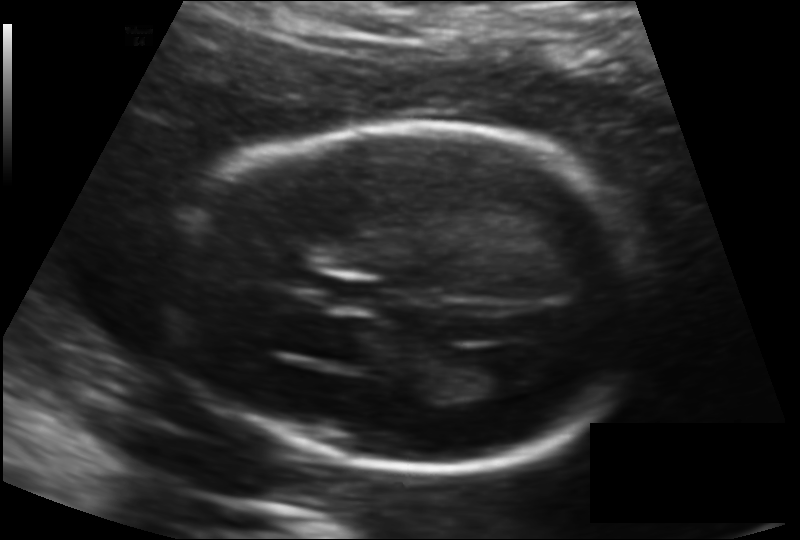
Fetal head ultrasound. Image width: 108.1 mm. Locate the cavum septum pellucidum.

CSP: [331,278,386,313]